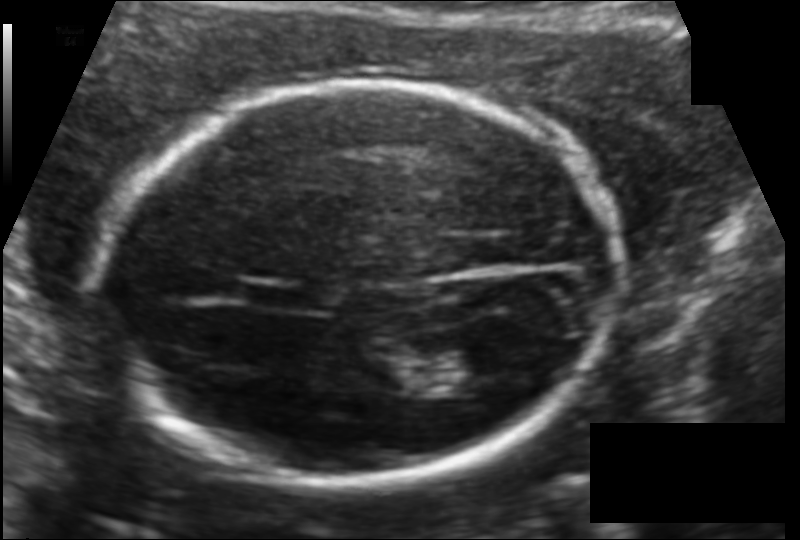
Fetal head ultrasound. Image width: 96.7 mm. Where is the cavum septum pellucidum?

CSP bounding box: [244,277,316,314]